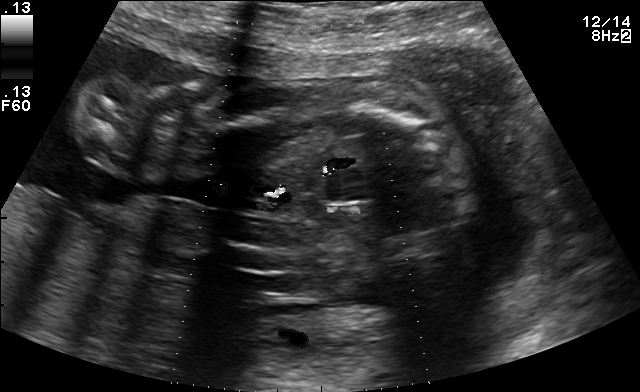
Identify the standard plane in this ultrasound image: fetal abdomen, fetal brain, fetal femur, fetal thorax, maternal cervix, or other. If it's fetal brain and one of the three standard brain planes (trans-thalamic, trans-cerebellum, trans-ventricular), name which.

Other